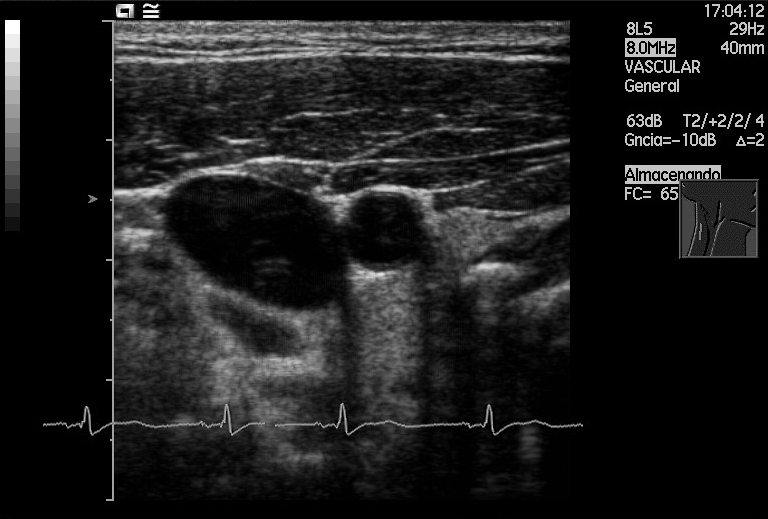
Identify the standard plane in this ultrasound image: fetal abdomen, fetal brain, fetal femur, fetal thorax, maternal cervix, or other. If it's fetal brain and one of the three standard brain planes (trans-thalamic, trans-cerebellum, trans-ventricular), name which.

Other